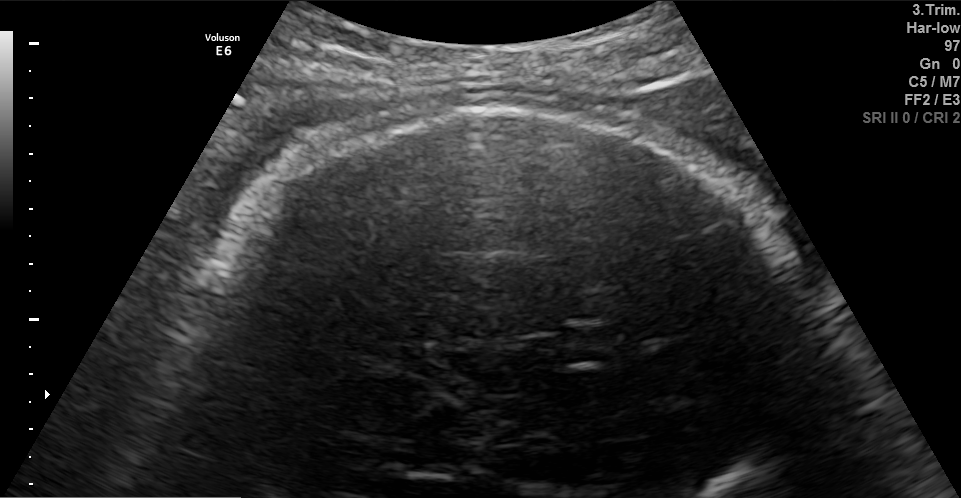
This is a 2D ultrasound frame. Does it show fetal abdomen, fetal brain, fetal femur, fetal thorax, maternal cervix, or other? If it's fetal brain and one of the three standard brain planes (trans-thalamic, trans-cerebellum, trans-ventricular), name which.

Fetal brain